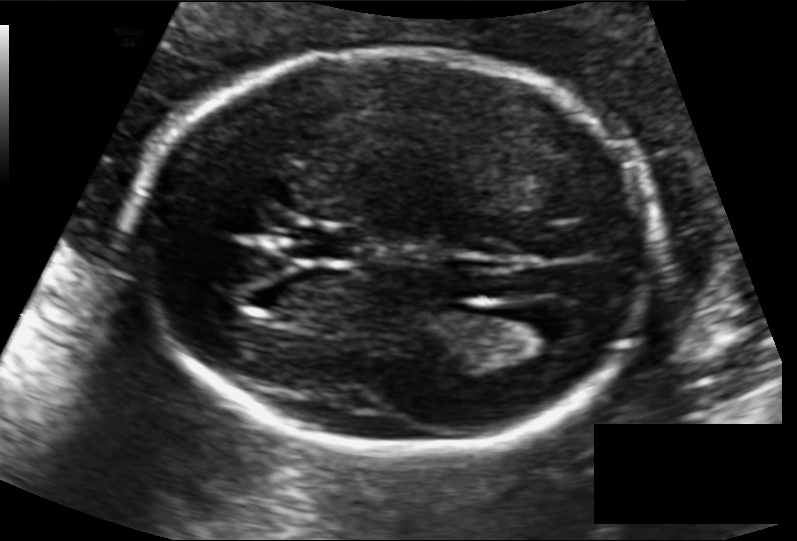
Estimate the fetal head circumference from this 2D ultrasound. Image width: 94.0 mm.

Head circumference: 175.9 mm.